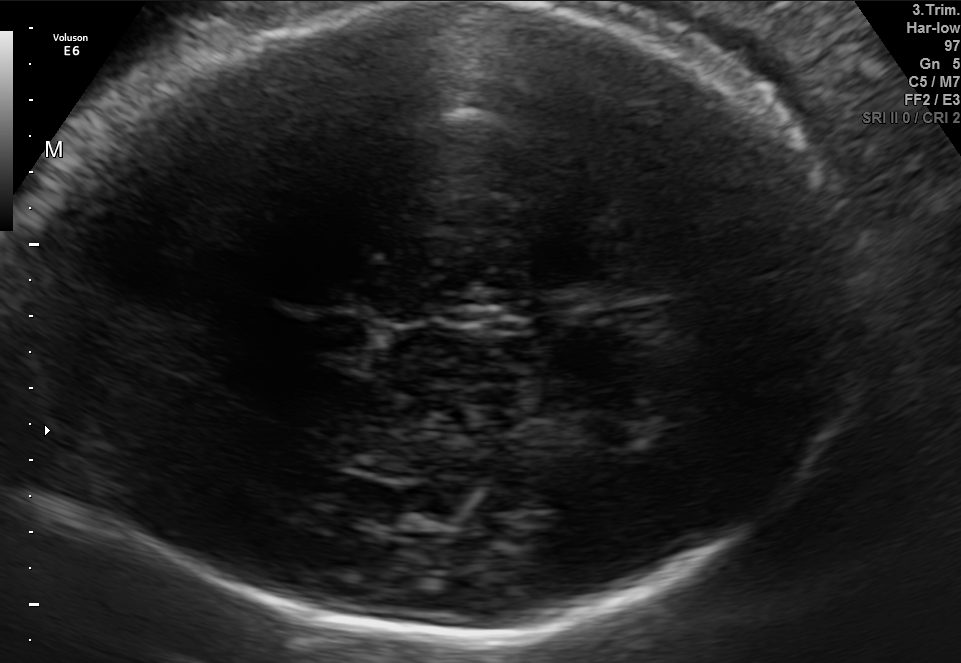
In this fetal brain, trans-thalamic plane, give the bounding box of the cavum septum pellucidum.

[300,312,370,352]